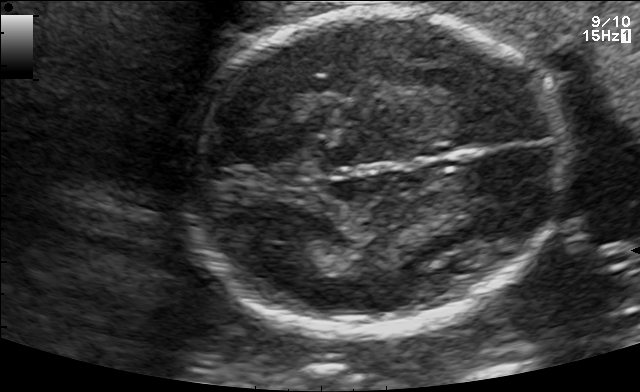
This is a 2D ultrasound frame. Does it show fetal abdomen, fetal brain, fetal femur, fetal thorax, maternal cervix, or other? If it's fetal brain and one of the three standard brain planes (trans-thalamic, trans-cerebellum, trans-ventricular), name which.

Fetal brain (trans-thalamic plane)